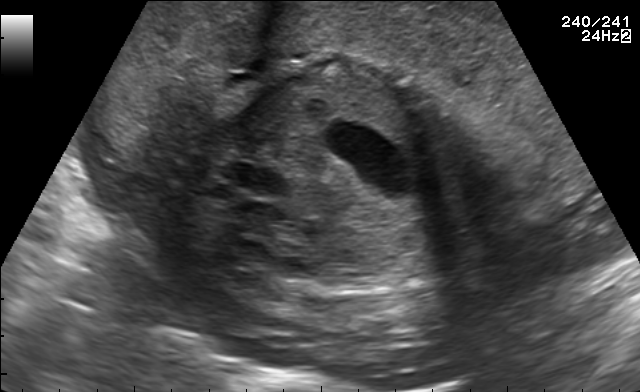
Identify the standard plane in this ultrasound image: fetal abdomen, fetal brain, fetal femur, fetal thorax, maternal cervix, or other. If it's fetal brain and one of the three standard brain planes (trans-thalamic, trans-cerebellum, trans-ventricular), name which.

Fetal abdomen